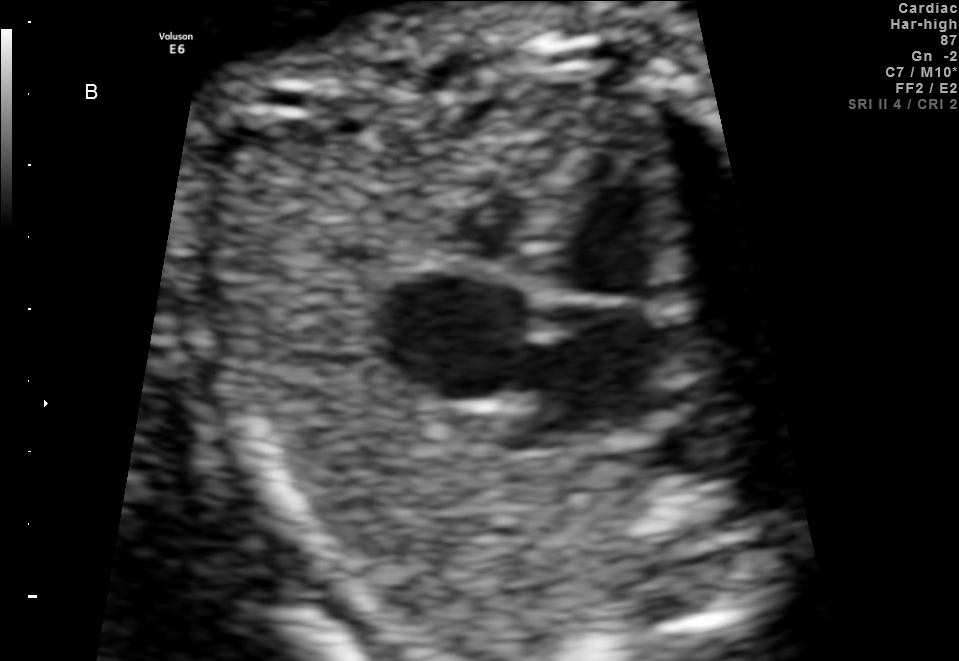
Identify the standard plane in this ultrasound image: fetal abdomen, fetal brain, fetal femur, fetal thorax, maternal cervix, or other. If it's fetal brain and one of the three standard brain planes (trans-thalamic, trans-cerebellum, trans-ventricular), name which.

Fetal thorax